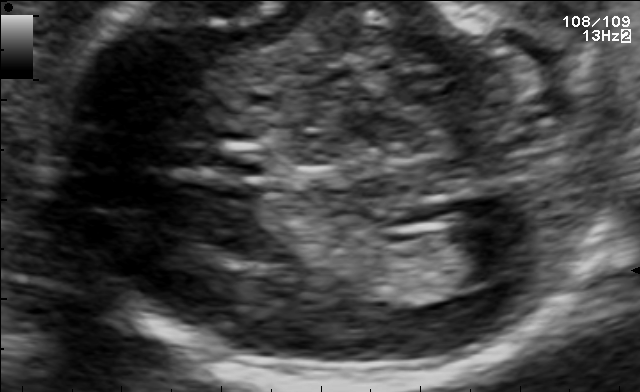
Fetal brain, trans-ventricular plane. Locate the cavum septum pellucidum.

CSP: [164,134,276,192]